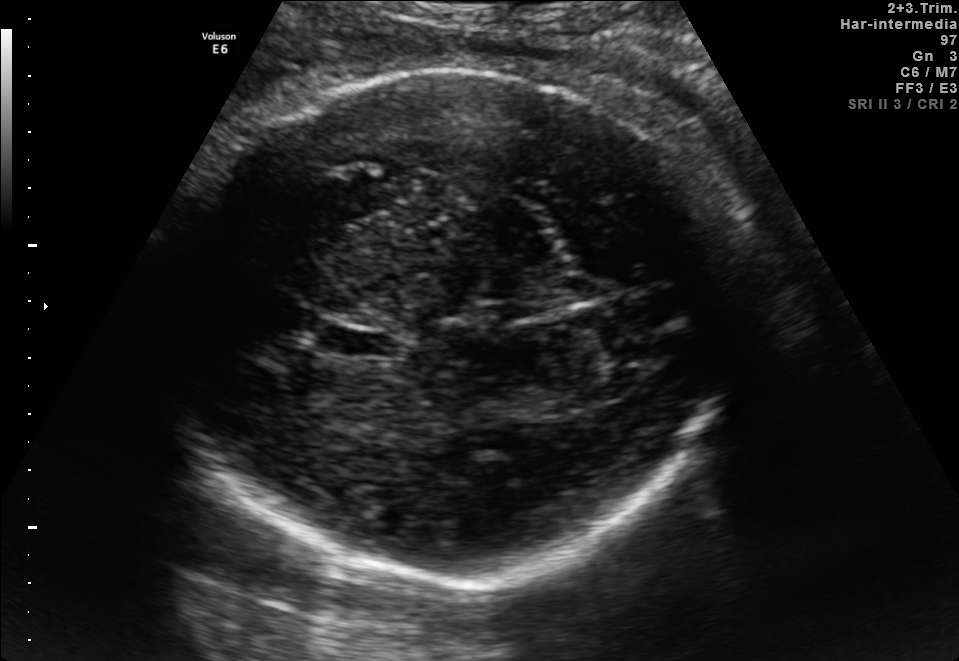
Fetal brain, trans-thalamic plane. Give [x1,y1,x2,y2] bounding boxes for each visible structure among: fetal head, CSP, LV.

Head: [163,66,738,581]
CSP: [331,325,404,361]